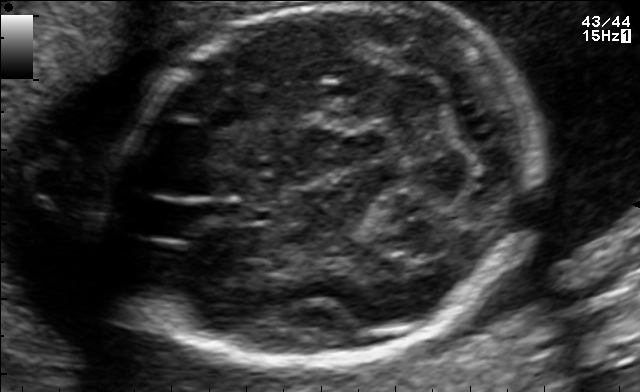
Fetal brain, trans-cerebellum plane. Locate the fetal head.

Head: [111,3,545,364]